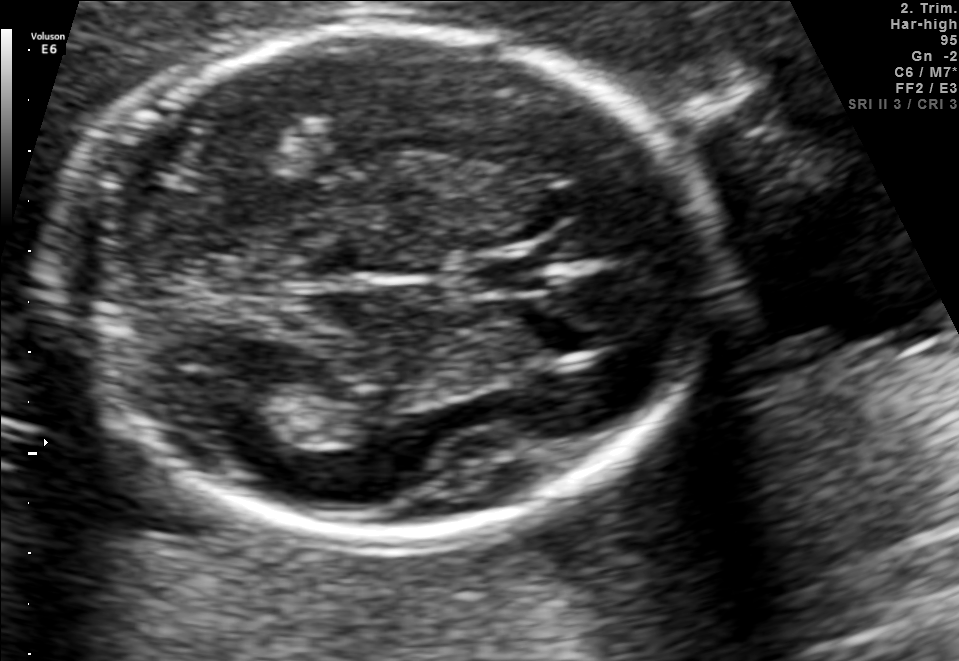
In this fetal brain, trans-thalamic plane, give the bounding box of the lateral ventricle.

[217,384,319,447]